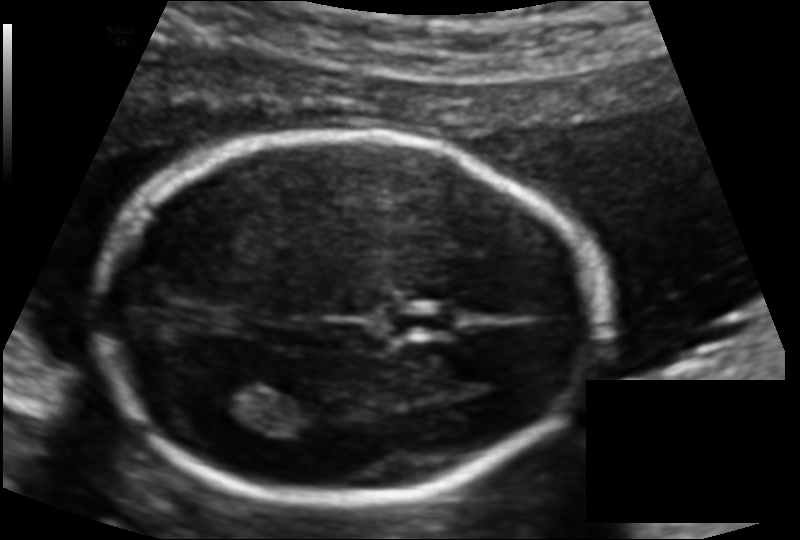
What is the fetal head circumference? Image width is 91.6 mm.

163.4 mm